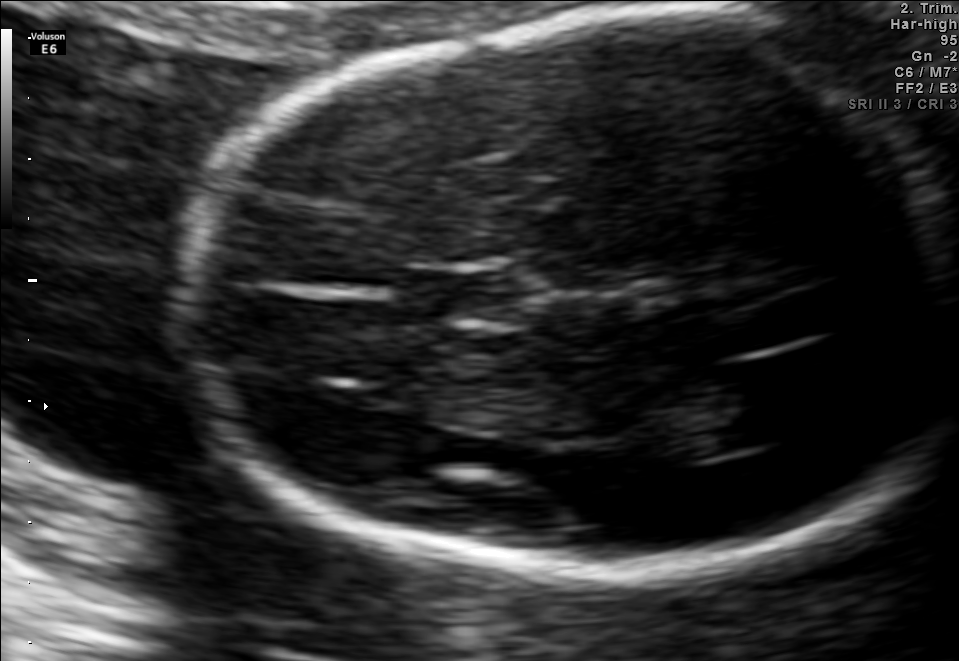
Fetal brain, trans-thalamic plane. Where is the fetal head?

Head bounding box: [182,19,955,572]